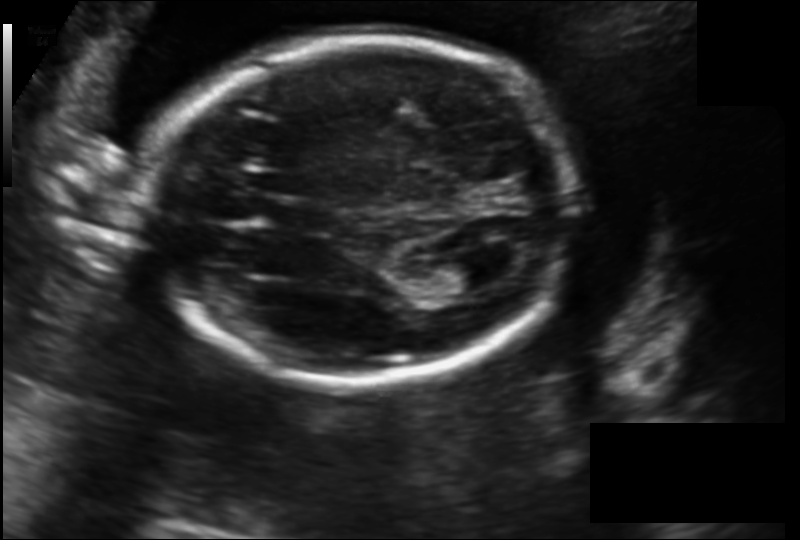
Fetal head ultrasound. Image width: 121.4 mm. Locate the lateral ventricle.

Lateral ventricle: [431,250,506,299]